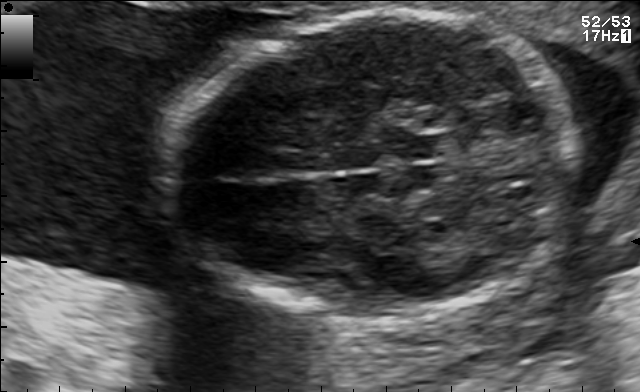
Fetal brain, trans-thalamic plane. Give [x1,y1,x2,y2] bounding boxes for each visible structure among: fetal head, CSP, LV.

Head: [166,11,578,321]